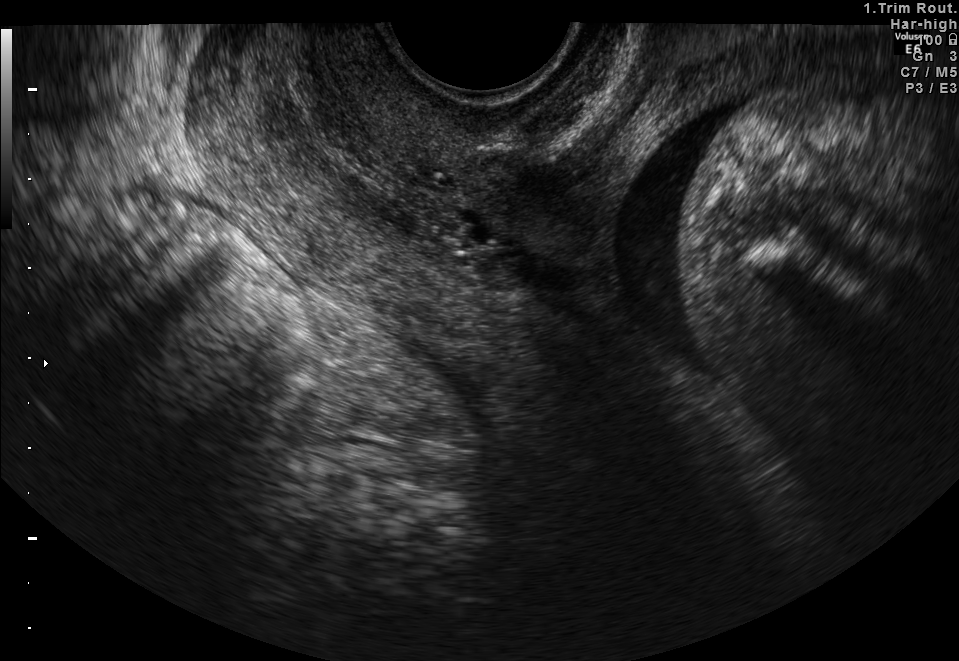
Classify this ultrasound image as one of these — fetal abdomen, fetal brain, fetal femur, fetal thorax, maternal cervix, or other. If it's fetal brain and one of the three standard brain planes (trans-thalamic, trans-cerebellum, trans-ventricular), name which.

Maternal cervix